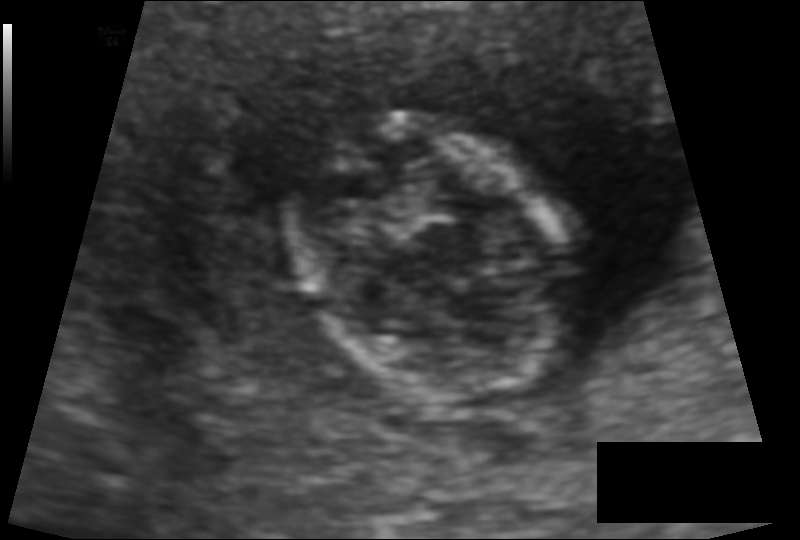
Fetal head ultrasound. Image width: 72.9 mm. Where is the fetal head?

Head bounding box: [277,120,585,395]